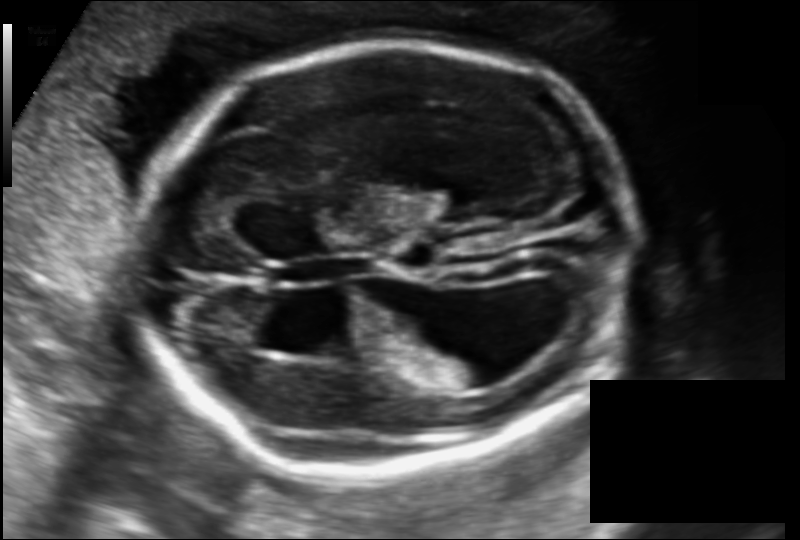
Estimate the fetal head circumference from this 2D ultrasound. Image width: 112.8 mm.

Head circumference: 213.5 mm.